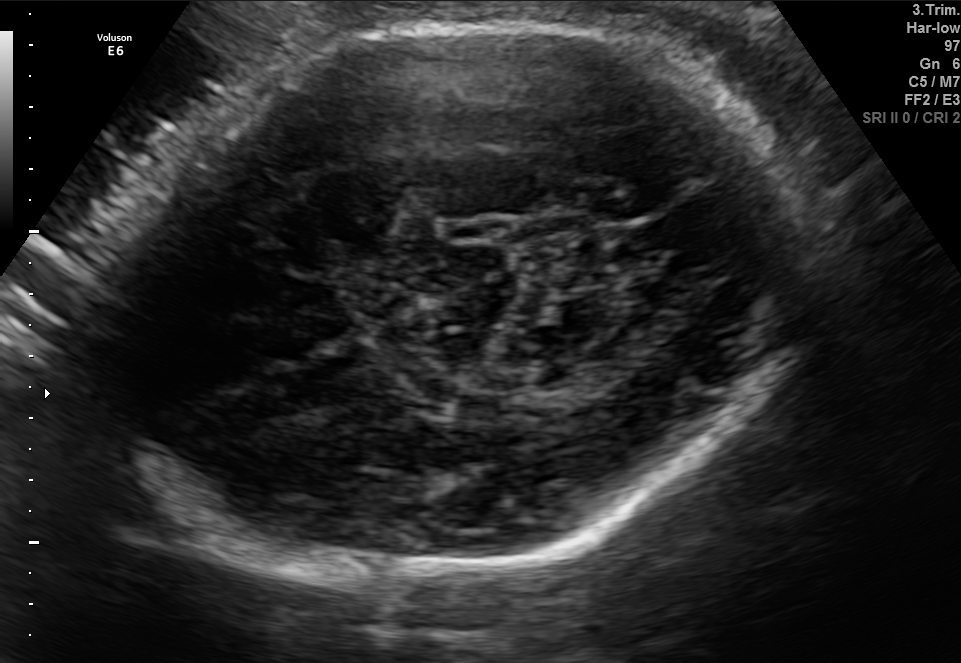
Fetal brain, trans-thalamic plane. Locate the fetal head and, if visible, the cavum septum pellucidum (CSP) and lateral ventricle (LV). Give bounding boxes as [x1,y1,x2,y2].

Head: [87,13,818,588]